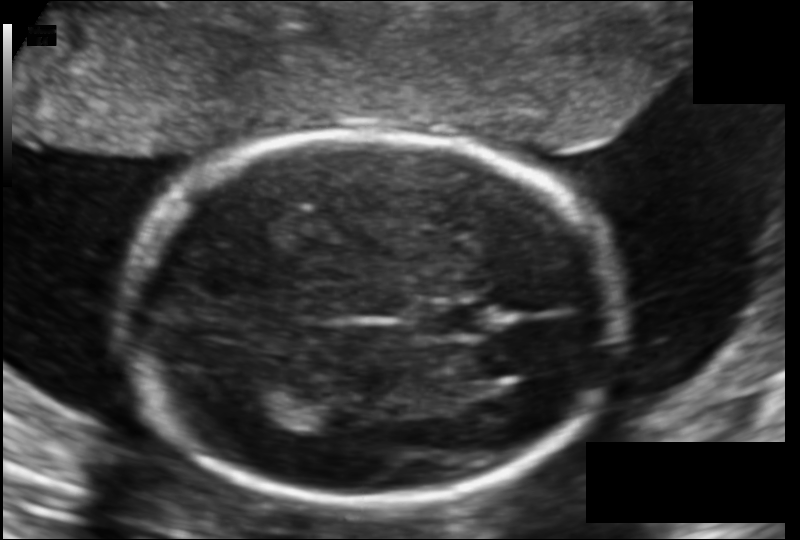
What is the fetal head circumference? Image width is 98.4 mm.

174.4 mm